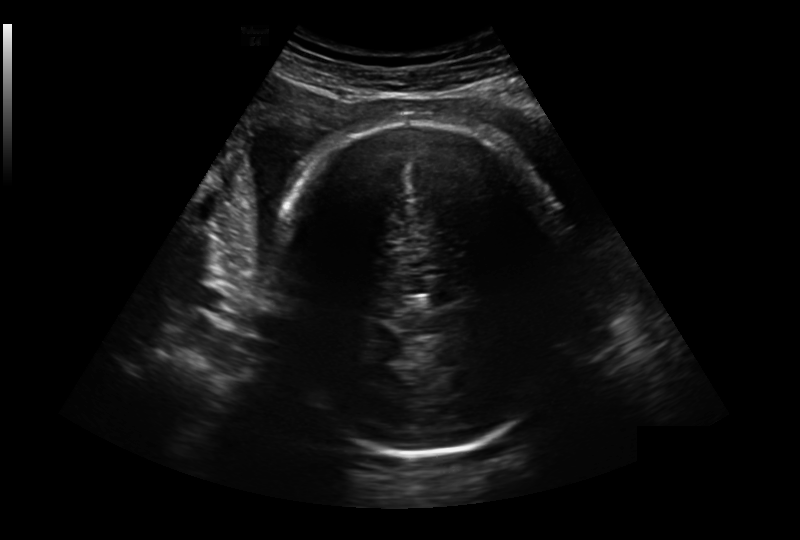
Fetal head ultrasound. Image width: 225.0 mm. Locate the fetal head.

Head: [274,122,564,454]